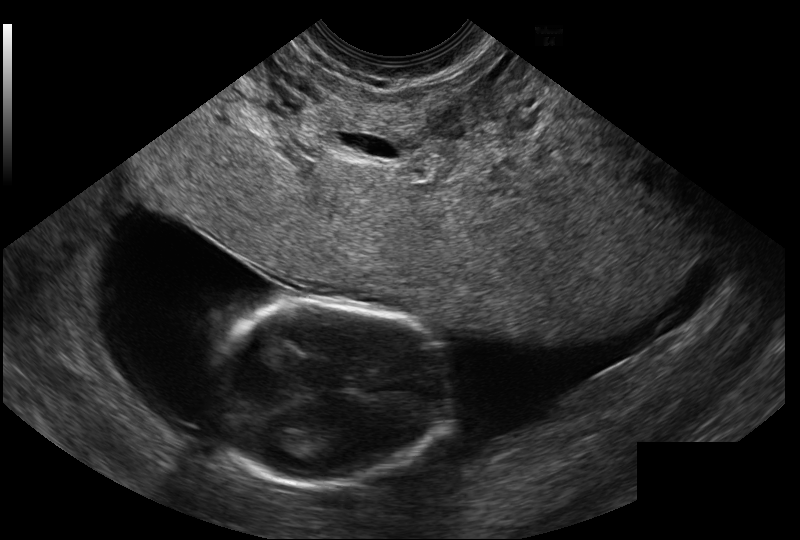
In this fetal head ultrasound, give bounding boxes for the head outline, cavum septum pellucidum (CSP), and lateral ventricle (LV), where visible. Image width: 91.4 mm.

Head: [209,301,452,486]